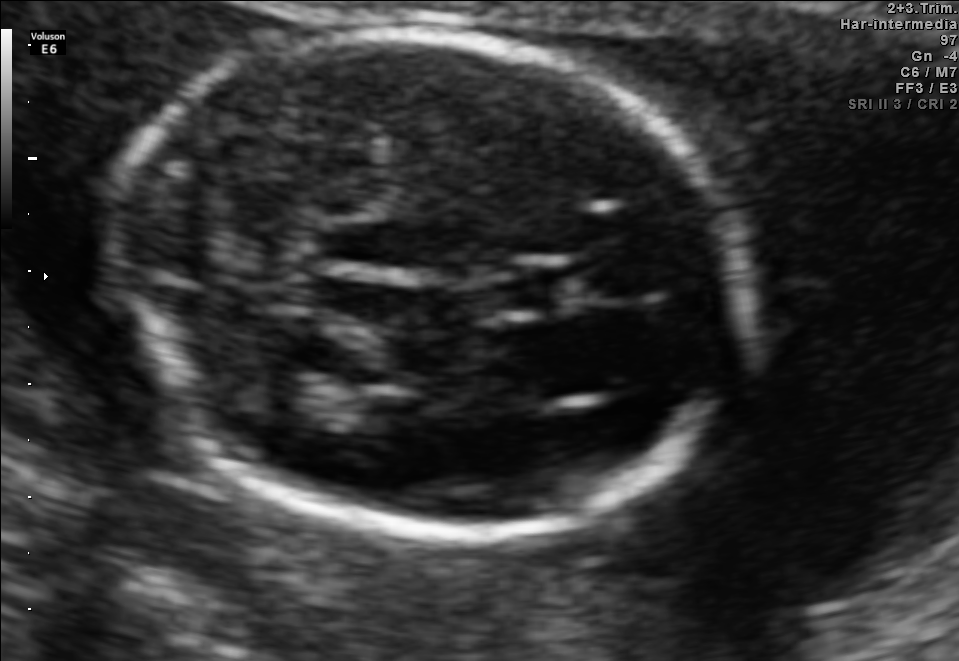
Fetal brain, trans-thalamic plane. Where is the fetal head?

Head bounding box: [106,32,755,535]